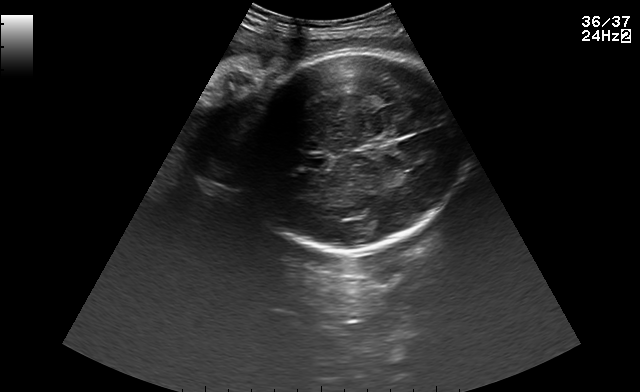
In this fetal brain, trans-thalamic plane, give the bounding box of the cavum septum pellucidum.

[306,155,328,168]